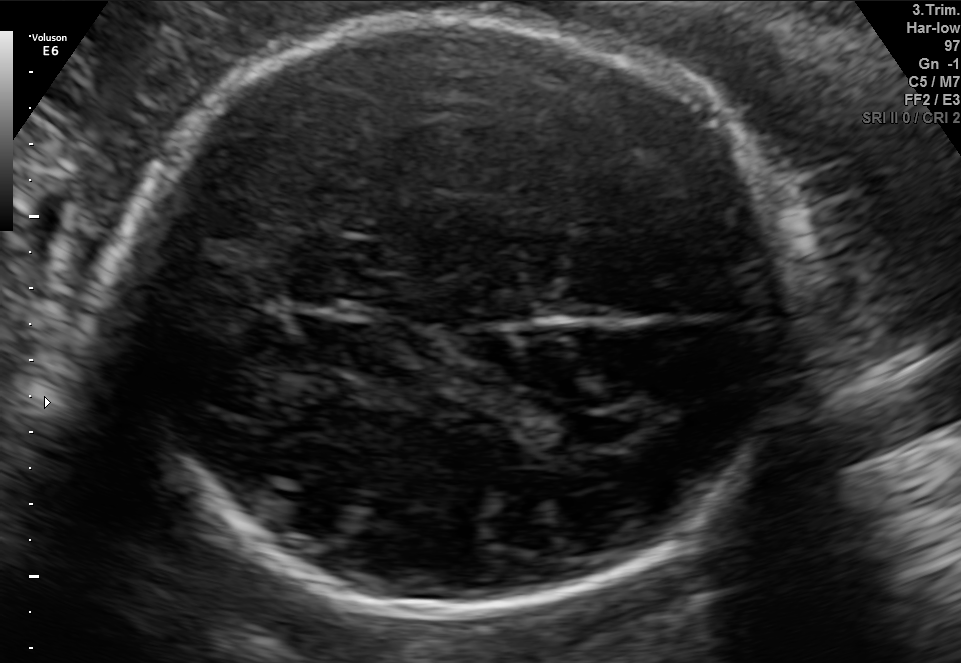
Fetal brain, trans-thalamic plane. Locate the fetal head and, if visible, the cavum septum pellucidum (CSP) and lateral ventricle (LV). Give bounding boxes as [x1,y1,x2,y2].

Head: [131,14,800,627]